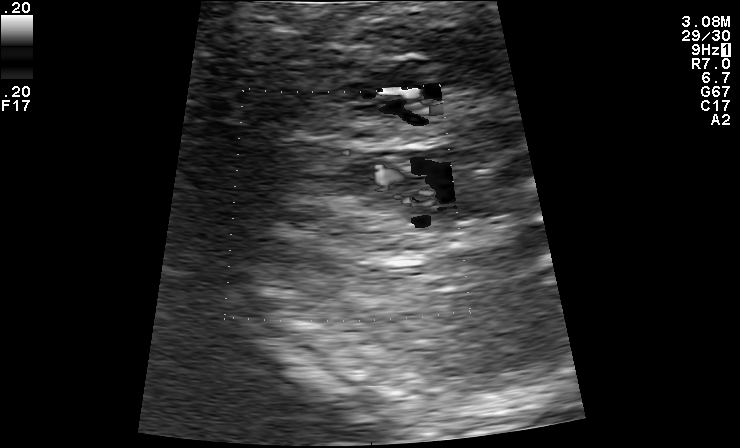
Identify the standard plane in this ultrasound image: fetal abdomen, fetal brain, fetal femur, fetal thorax, maternal cervix, or other. If it's fetal brain and one of the three standard brain planes (trans-thalamic, trans-cerebellum, trans-ventricular), name which.

Other